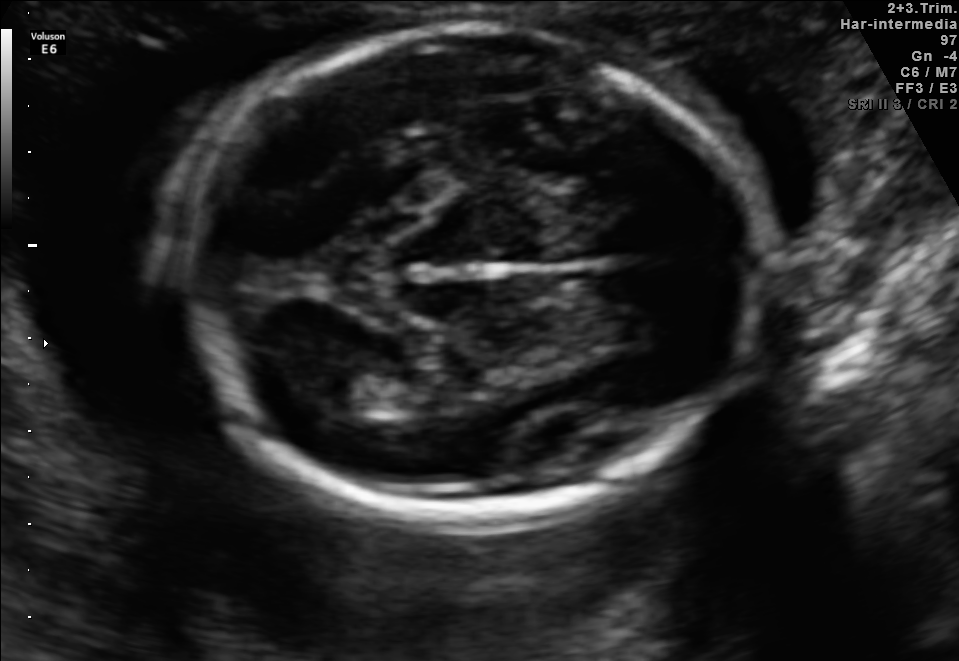
In this fetal brain, trans-thalamic plane, give the bounding box of the lateral ventricle.

[318,367,414,419]